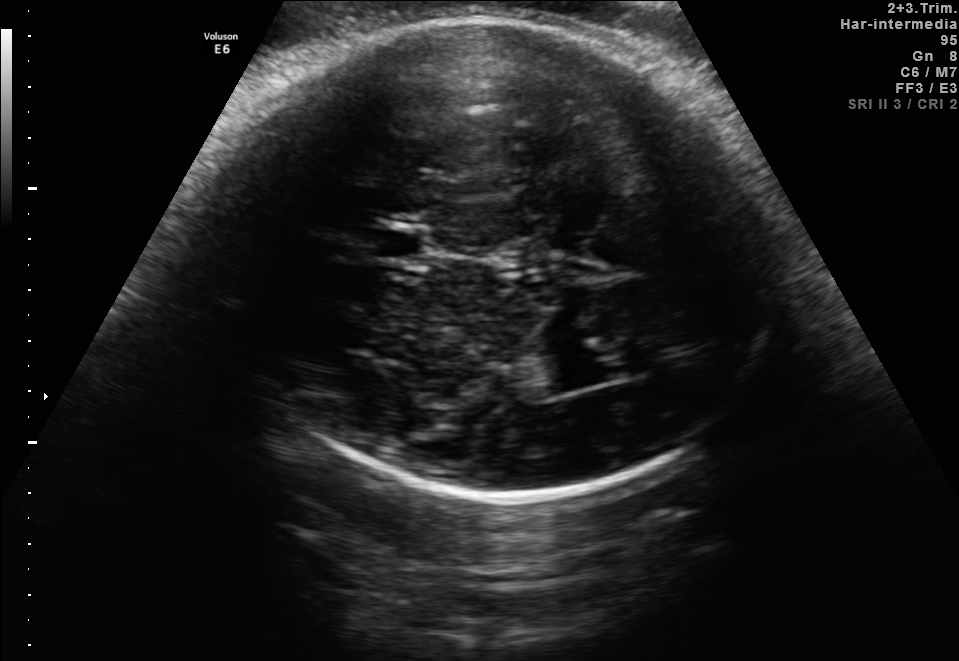
Fetal brain, trans-thalamic plane. Give [x1,y1,x2,y2] bounding boxes for each visible structure among: fetal head, CSP, LV.

Head: [214,22,781,499]
CSP: [373,230,423,260]
Lateral ventricle: [533,347,603,399]